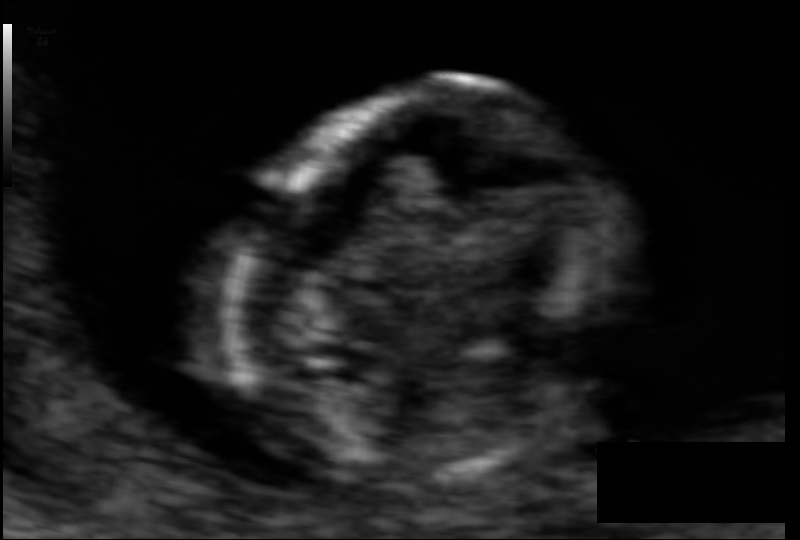
Measure the fetal head circumference shown in this ultrasound image. Image width: 44.4 mm.

Head circumference: 69.9 mm.